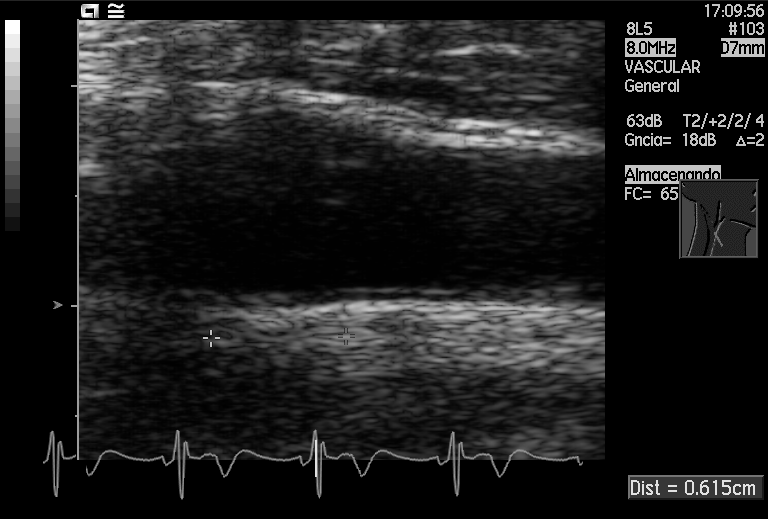
Identify the standard plane in this ultrasound image: fetal abdomen, fetal brain, fetal femur, fetal thorax, maternal cervix, or other. If it's fetal brain and one of the three standard brain planes (trans-thalamic, trans-cerebellum, trans-ventricular), name which.

Other